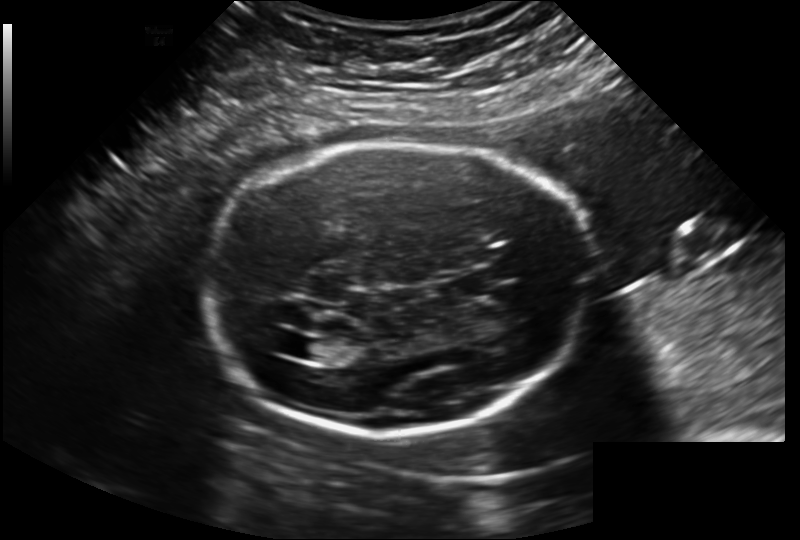
Estimate the fetal head circumference from this 2D ultrasound.

Head circumference: 223.8 mm (image width 161.6 mm).